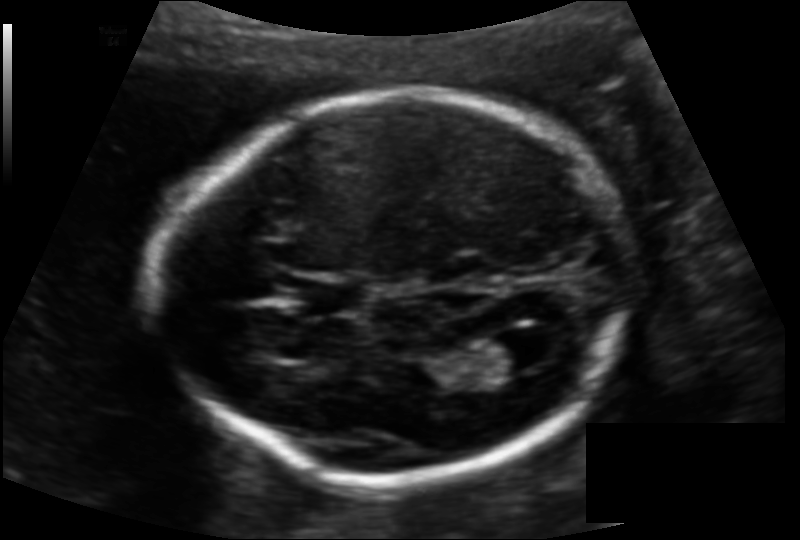
Measure the fetal head circumference shown in this ultrasound image. Image width: 102.7 mm.

Head circumference: 177.1 mm.